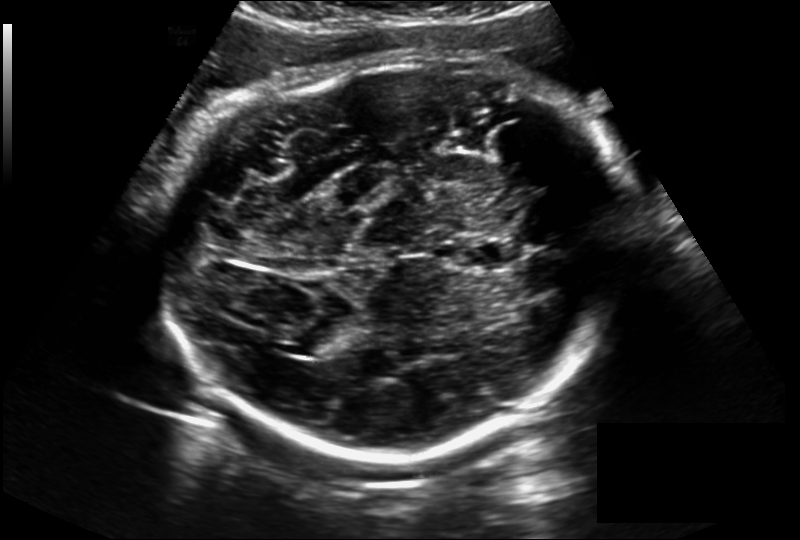
Fetal head ultrasound. Image width: 182.1 mm. Where is the fetal head?

Head bounding box: [166,55,632,459]